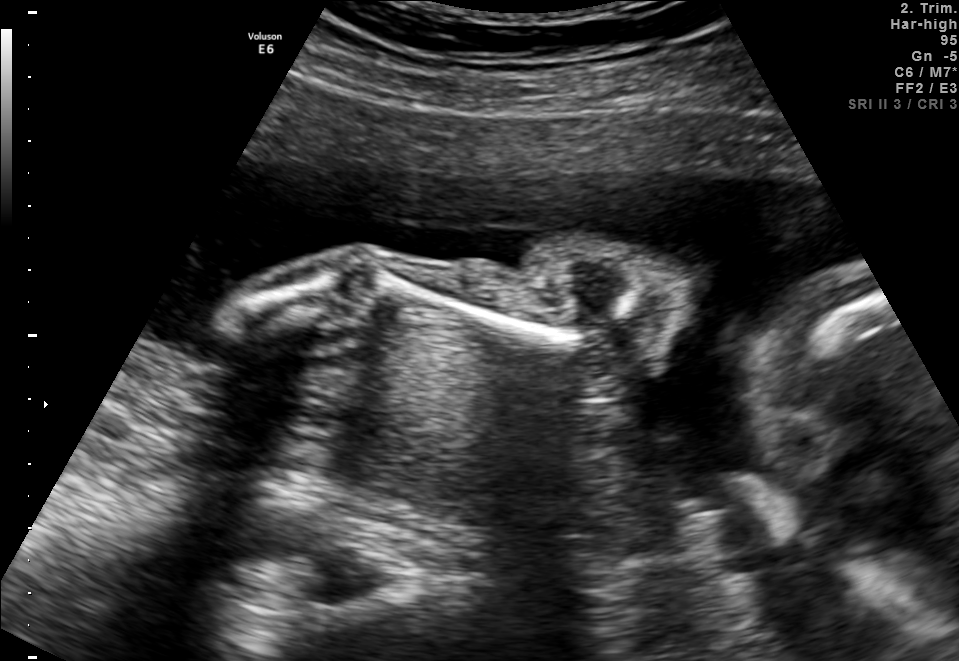
Which standard ultrasound plane is shown: fetal abdomen, fetal brain, fetal femur, fetal thorax, maternal cervix, or other? If it's fetal brain and one of the three standard brain planes (trans-thalamic, trans-cerebellum, trans-ventricular), name which.

Other